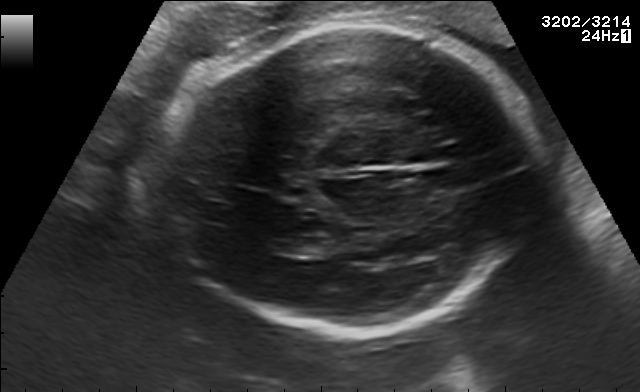
In this fetal brain, trans-thalamic plane, give the bounding box of the lateral ventricle.

[271,237,332,255]